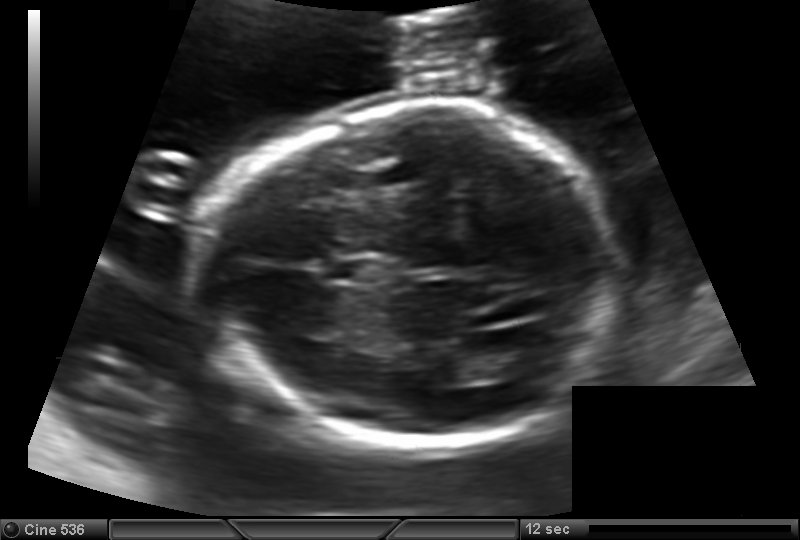
Fetal head ultrasound. Image width: 115.2 mm. Where is the lateral ventricle?

Lateral ventricle bounding box: [482,339,550,382]